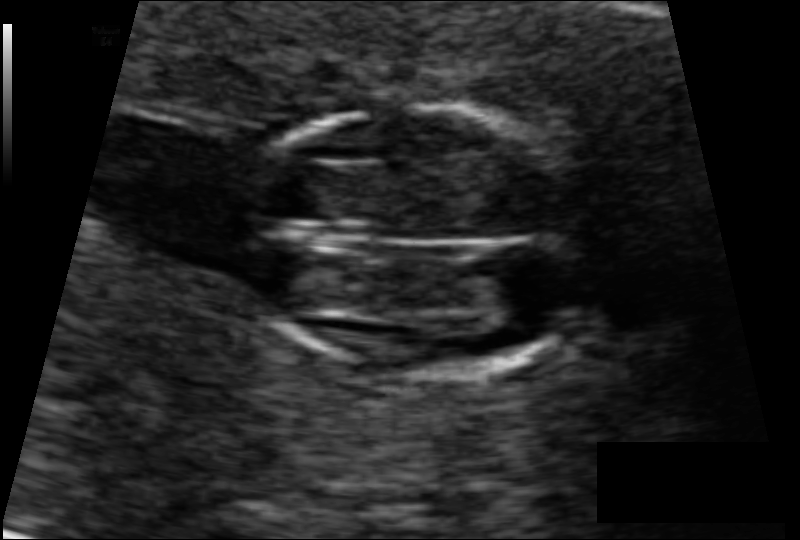
Fetal head ultrasound. Image width: 60.3 mm. Give [x1,y1,x2,y2] bounding boxes for each visible structure among: fetal head, CSP, LV.

Head: [239,108,582,375]